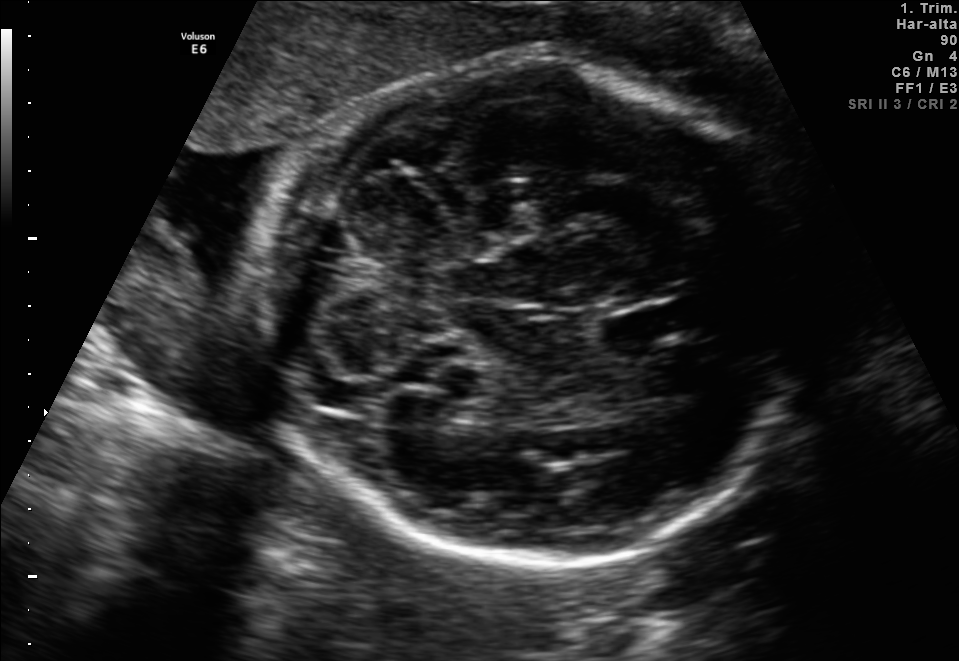
In this fetal brain, trans-cerebellum plane, give bounding boxes for the head outline, cavum septum pellucidum (CSP), and lateral ventricle (LV), where visible.

Head: [251,51,798,568]
CSP: [594,299,681,354]